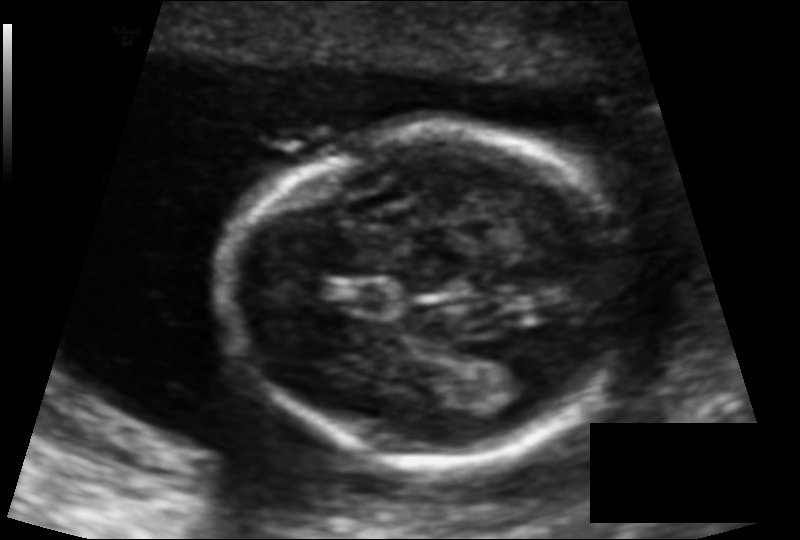
Fetal head ultrasound. Image width: 81.7 mm. Where is the fetal head?

Head bounding box: [232,129,621,463]